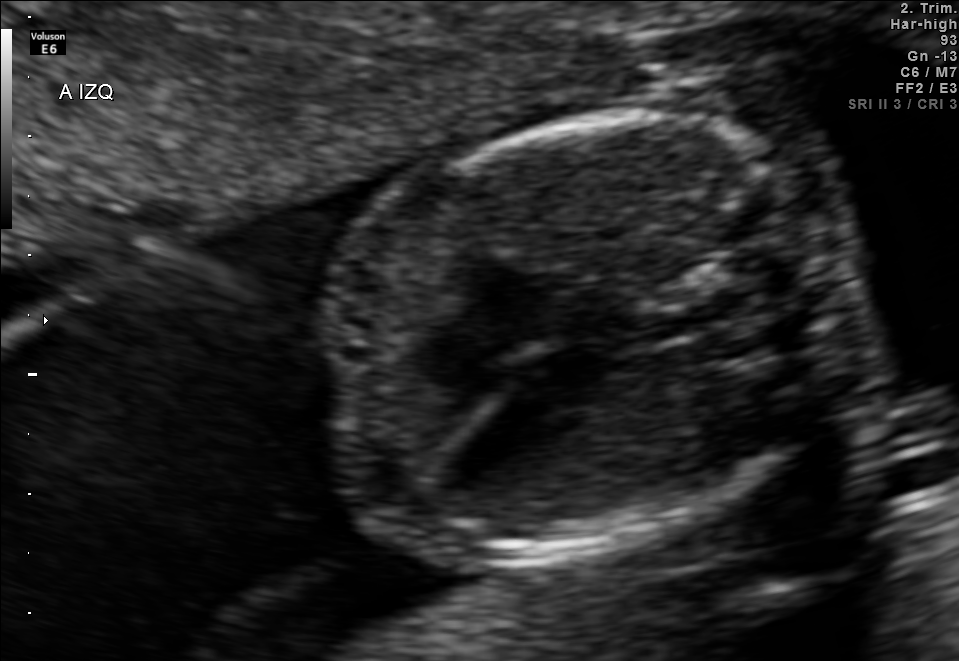
Identify the standard plane in this ultrasound image: fetal abdomen, fetal brain, fetal femur, fetal thorax, maternal cervix, or other. If it's fetal brain and one of the three standard brain planes (trans-thalamic, trans-cerebellum, trans-ventricular), name which.

Fetal thorax